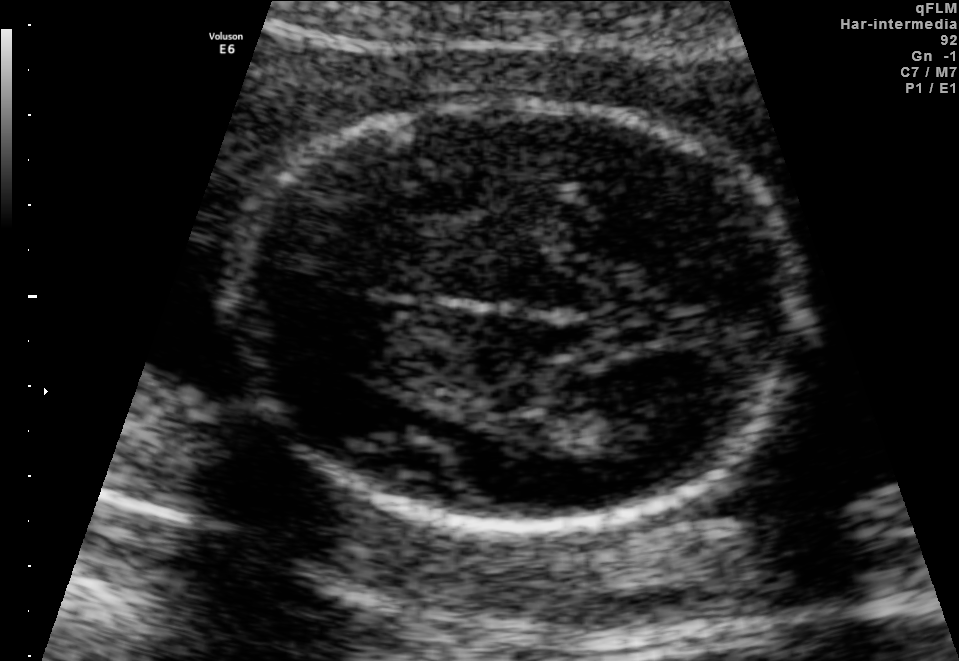
Fetal brain, trans-thalamic plane. Where is the lateral ventricle?

Lateral ventricle bounding box: [575,395,690,463]